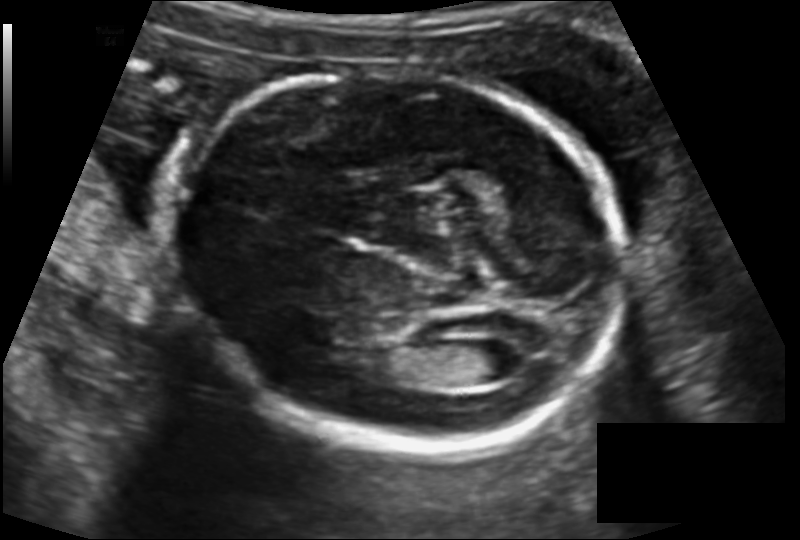
In this fetal head ultrasound, give bounding boxes for the head outline, cavum septum pellucidum (CSP), and lateral ventricle (LV), where visible. Image width: 103.4 mm.

Head: [168,72,632,450]
Lateral ventricle: [463,336,527,386]